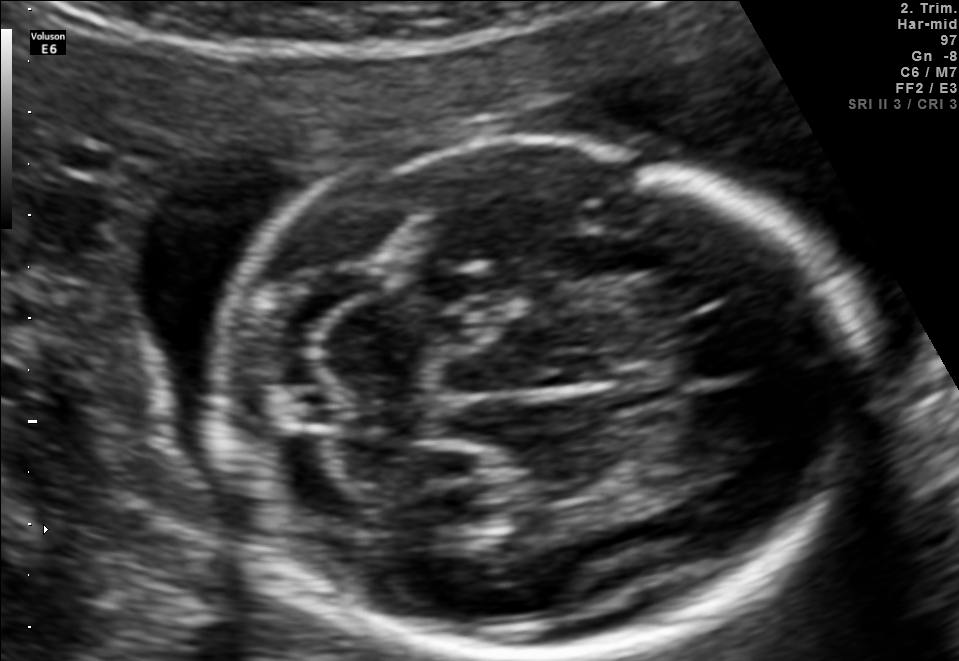
Fetal brain, trans-cerebellum plane. Locate the fetal head.

Head: [213,138,850,660]